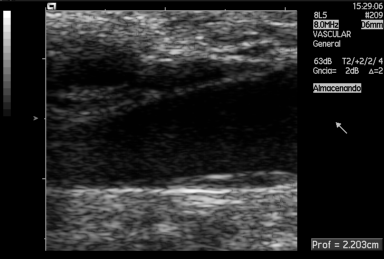
Identify the standard plane in this ultrasound image: fetal abdomen, fetal brain, fetal femur, fetal thorax, maternal cervix, or other. If it's fetal brain and one of the three standard brain planes (trans-thalamic, trans-cerebellum, trans-ventricular), name which.

Other